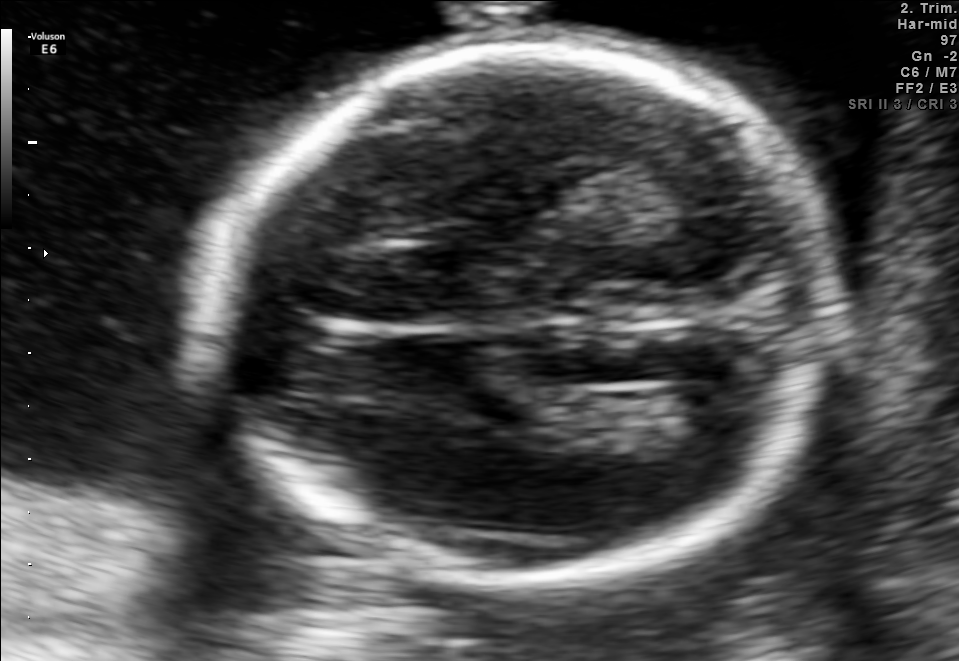
Which standard ultrasound plane is shown: fetal abdomen, fetal brain, fetal femur, fetal thorax, maternal cervix, or other? If it's fetal brain and one of the three standard brain planes (trans-thalamic, trans-cerebellum, trans-ventricular), name which.

Fetal brain (trans-ventricular plane)